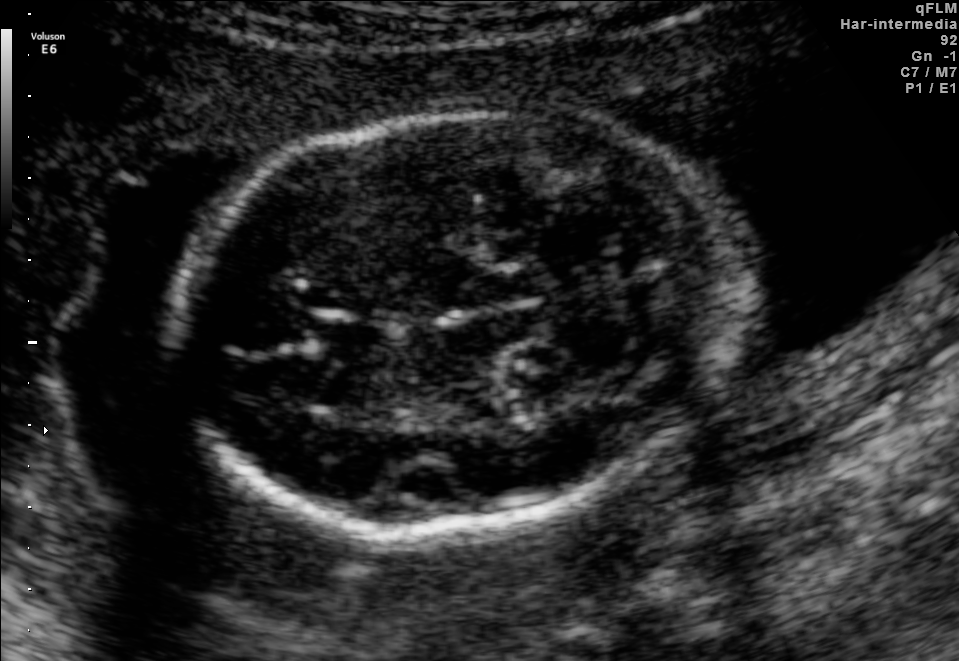
Fetal brain, trans-cerebellum plane. Where is the fetal head?

Head bounding box: [174,108,737,531]